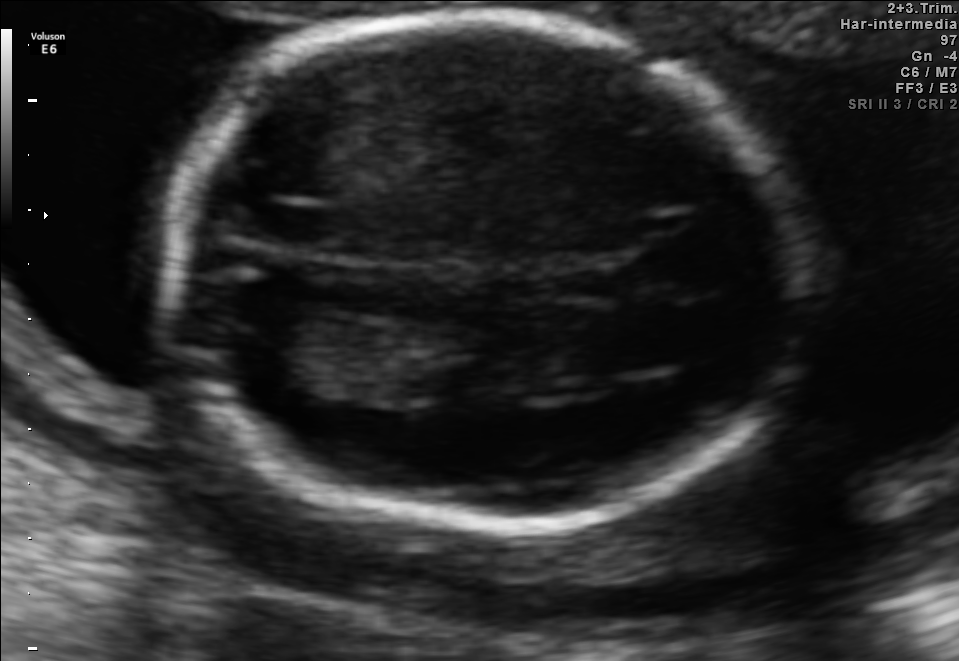
Fetal brain, trans-thalamic plane. Give [x1,y1,x2,y2] bounding boxes for each visible structure among: fetal head, CSP, LV.

Head: [169,16,808,531]